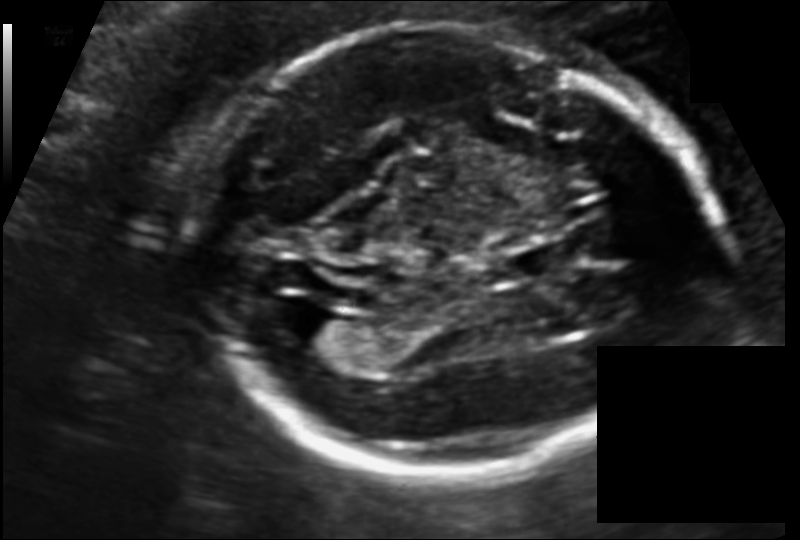
Fetal head ultrasound. Image width: 94.5 mm. Locate the fetal head.

Head: [192,20,705,475]